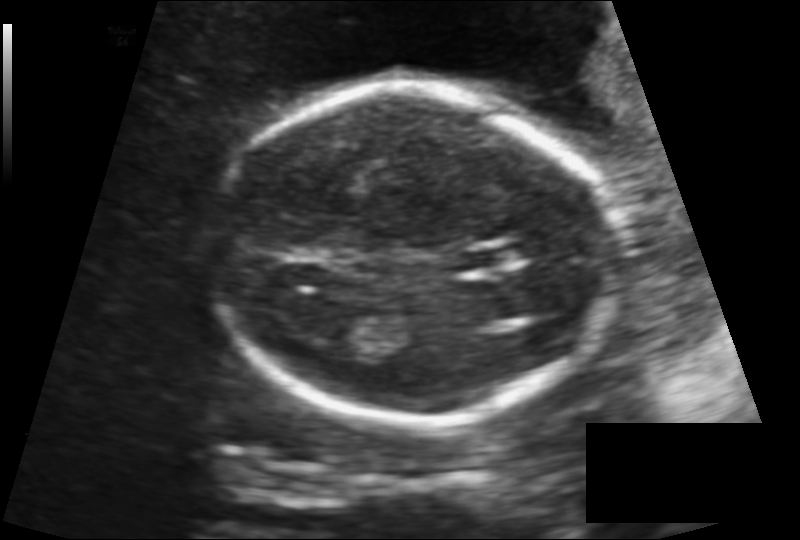
Fetal head ultrasound. Image width: 110.1 mm. Where is the lateral ventricle?

Lateral ventricle bounding box: [314,299,376,346]